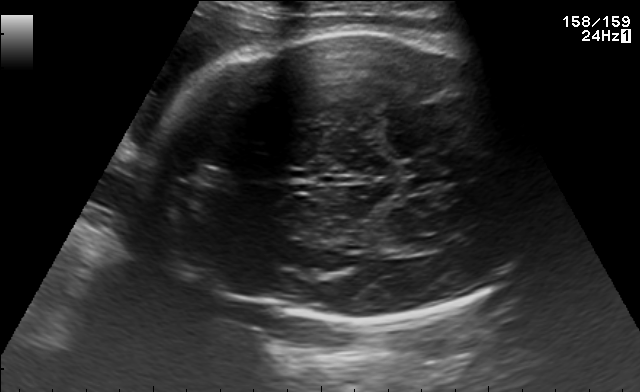
Fetal brain, trans-thalamic plane. Where is the lateral ventricle?

Lateral ventricle bounding box: [380,236,429,259]